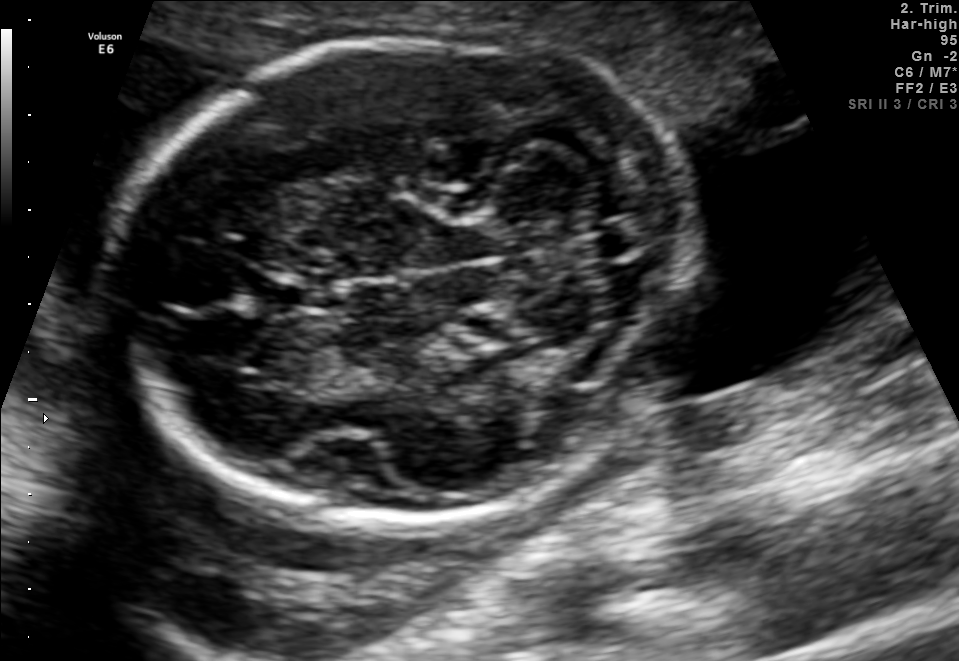
In this fetal brain, trans-cerebellum plane, give bounding boxes for the head outline, cavum septum pellucidum (CSP), and lateral ventricle (LV), where visible.

Head: [117,38,682,527]
CSP: [270,282,326,314]